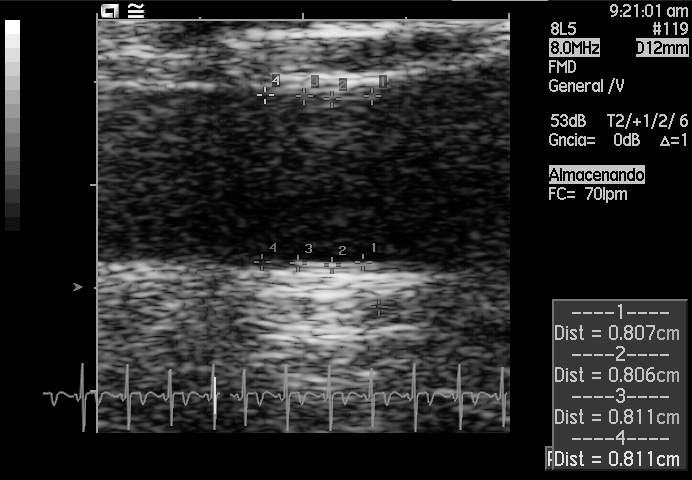
Identify the standard plane in this ultrasound image: fetal abdomen, fetal brain, fetal femur, fetal thorax, maternal cervix, or other. If it's fetal brain and one of the three standard brain planes (trans-thalamic, trans-cerebellum, trans-ventricular), name which.

Other